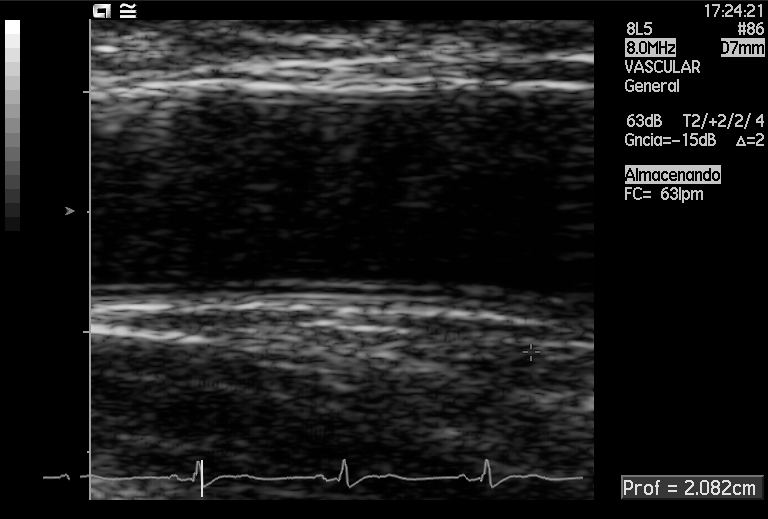
This is a 2D ultrasound frame. Does it show fetal abdomen, fetal brain, fetal femur, fetal thorax, maternal cervix, or other? If it's fetal brain and one of the three standard brain planes (trans-thalamic, trans-cerebellum, trans-ventricular), name which.

Other